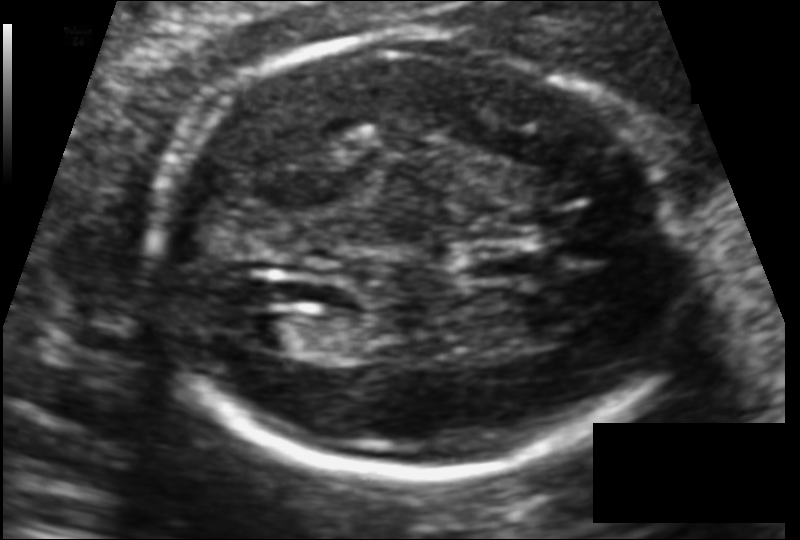
Fetal head ultrasound. Image width: 88.1 mm. Locate the fetal head and, if visible, the cavum septum pellucidum (CSP) and lateral ventricle (LV). Give bounding boxes as [x1,y1,x2,y2].

Head: [146,33,689,477]
CSP: [461,250,530,285]
Lateral ventricle: [238,311,306,351]